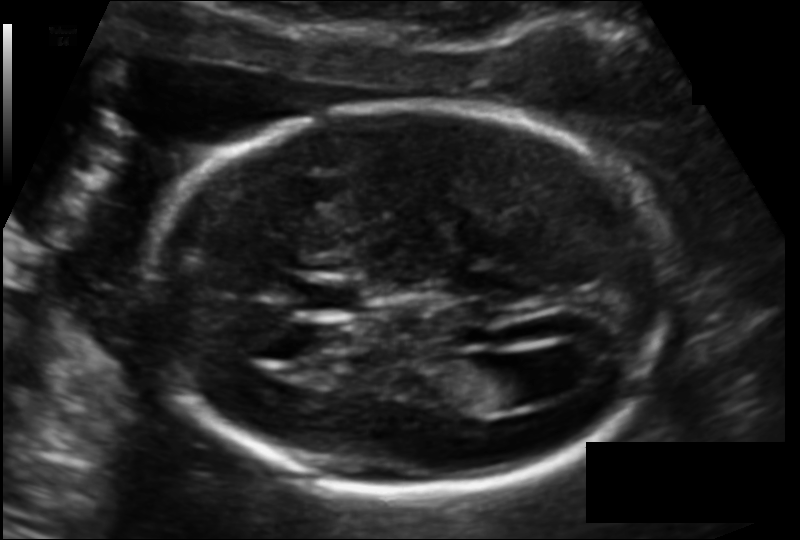
In this fetal head ultrasound, give bounding boxes for the head outline, cavum septum pellucidum (CSP), and lateral ventricle (LV), where visible. Image width: 94.5 mm.

Head: [147,105,668,491]
CSP: [299,277,364,314]
Lateral ventricle: [461,354,542,413]